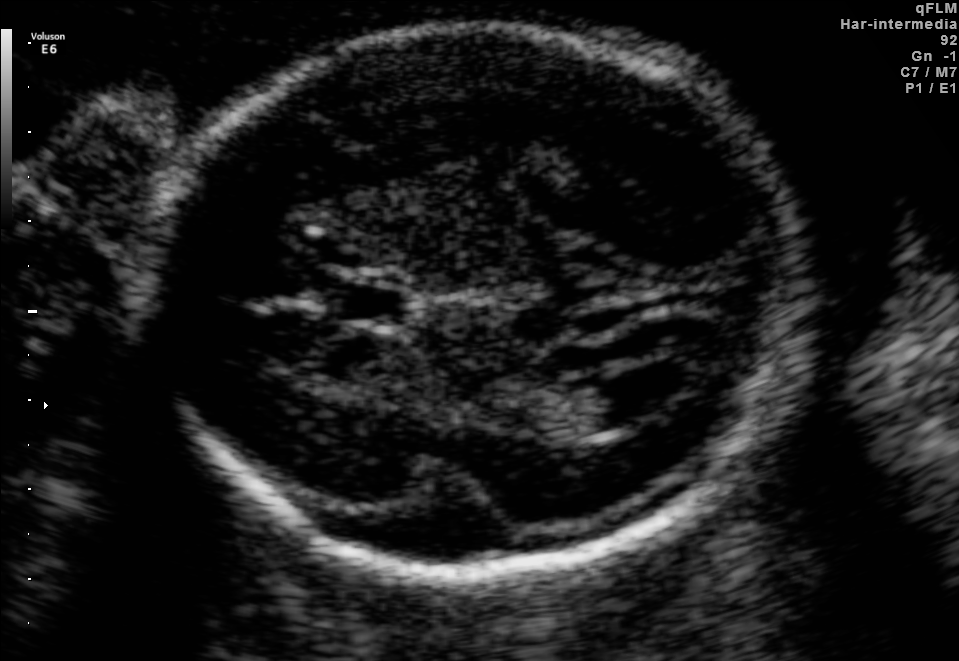
Fetal brain, trans-ventricular plane. Locate the fetal head and, if visible, the cavum septum pellucidum (CSP) and lateral ventricle (LV). Give bounding boxes as [x1,y1,x2,y2].

Head: [121,17,832,592]
CSP: [317,276,425,331]
Lateral ventricle: [567,357,676,438]